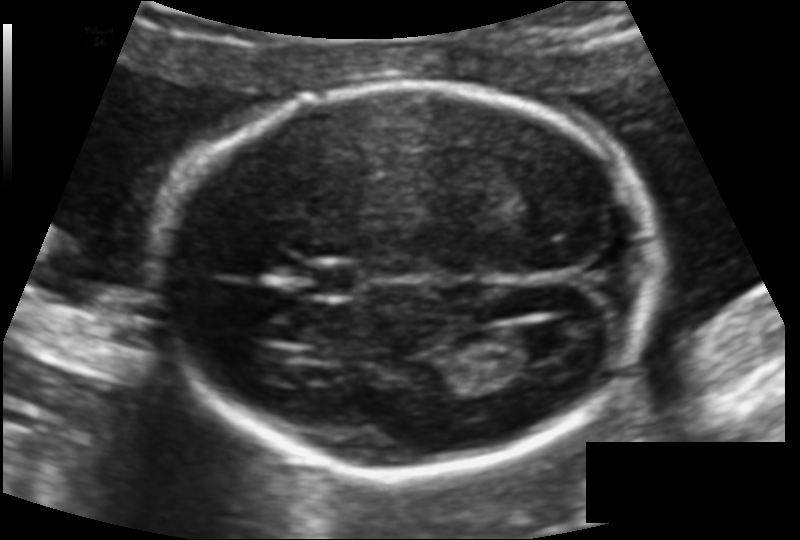
Fetal head ultrasound. Image width: 93.9 mm. Locate the lateral ventricle.

Lateral ventricle: [495,321,566,368]